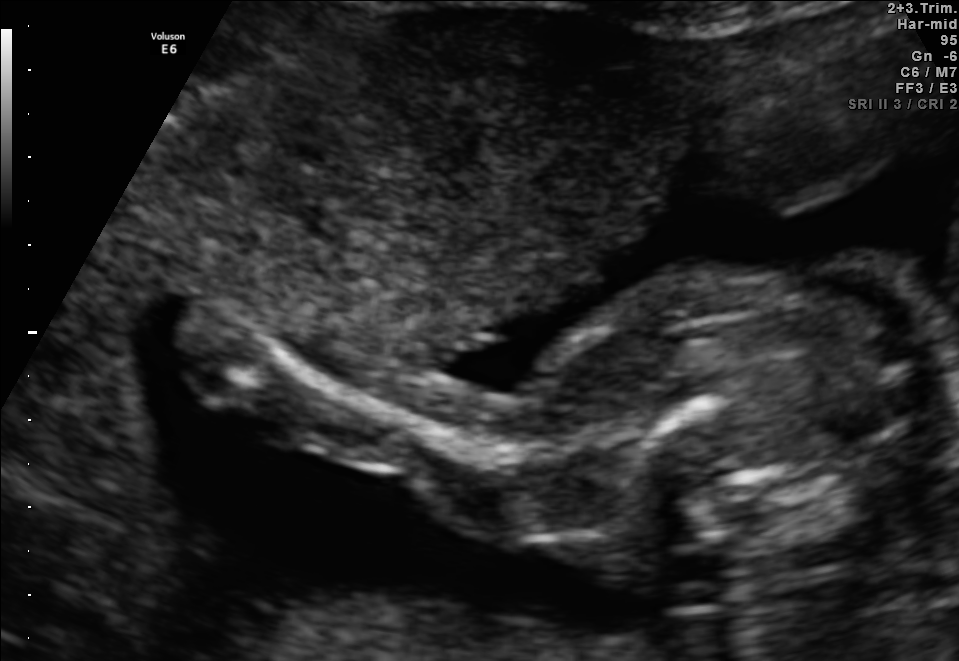
Classify this ultrasound image as one of these — fetal abdomen, fetal brain, fetal femur, fetal thorax, maternal cervix, or other. If it's fetal brain and one of the three standard brain planes (trans-thalamic, trans-cerebellum, trans-ventricular), name which.

Other